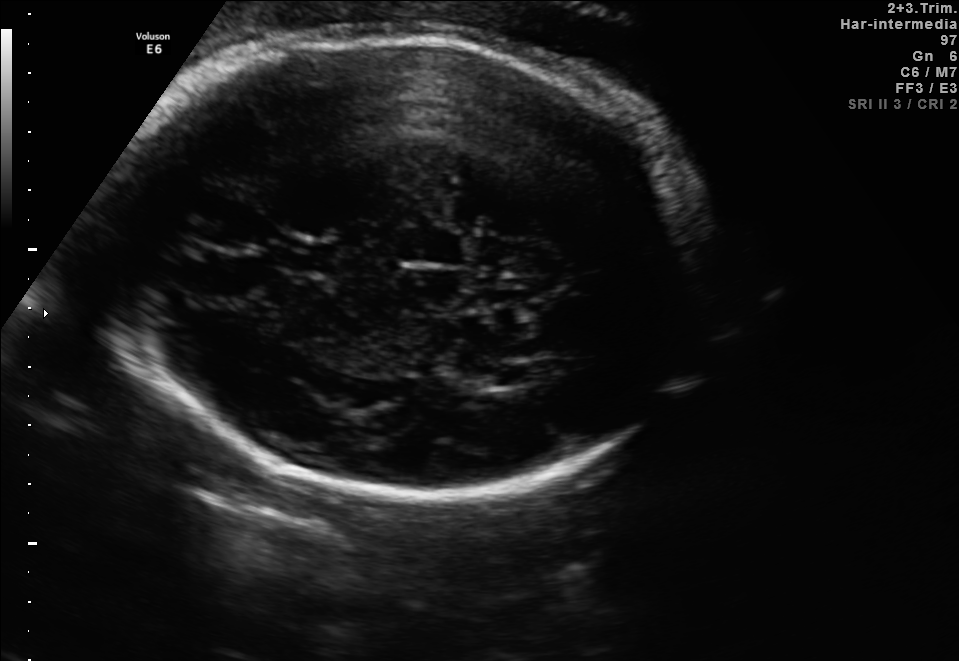
Fetal brain, trans-ventricular plane. Locate the fetal head.

Head: [101,26,730,507]